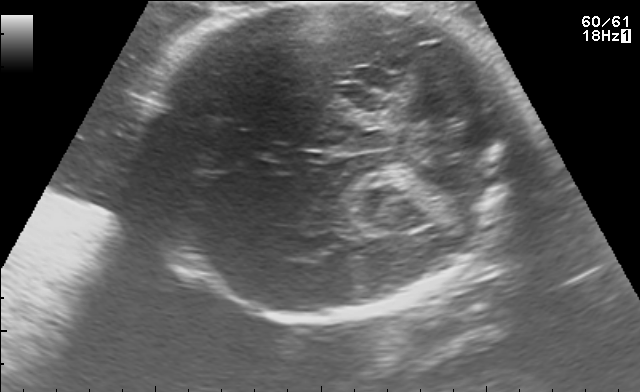
This is a 2D ultrasound frame. Does it show fetal abdomen, fetal brain, fetal femur, fetal thorax, maternal cervix, or other? If it's fetal brain and one of the three standard brain planes (trans-thalamic, trans-cerebellum, trans-ventricular), name which.

Fetal brain (trans-thalamic plane)